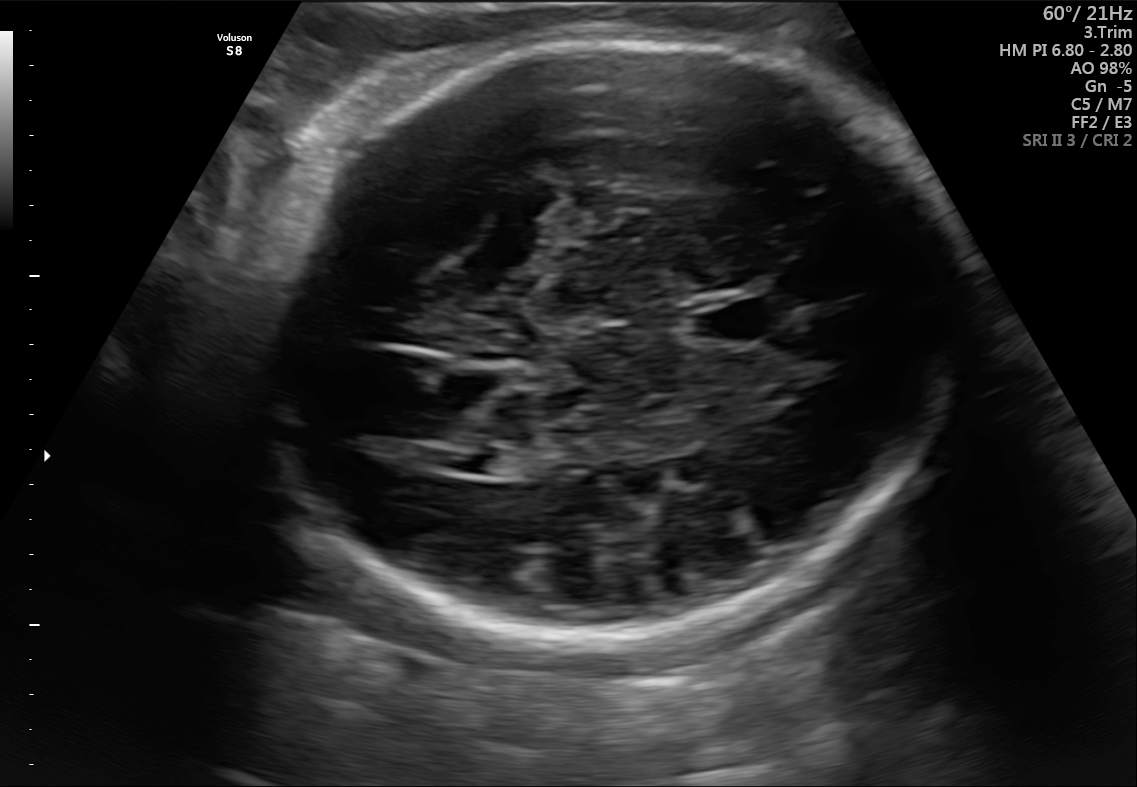
Fetal brain, trans-ventricular plane. Where is the fetal head?

Head bounding box: [245,35,982,645]